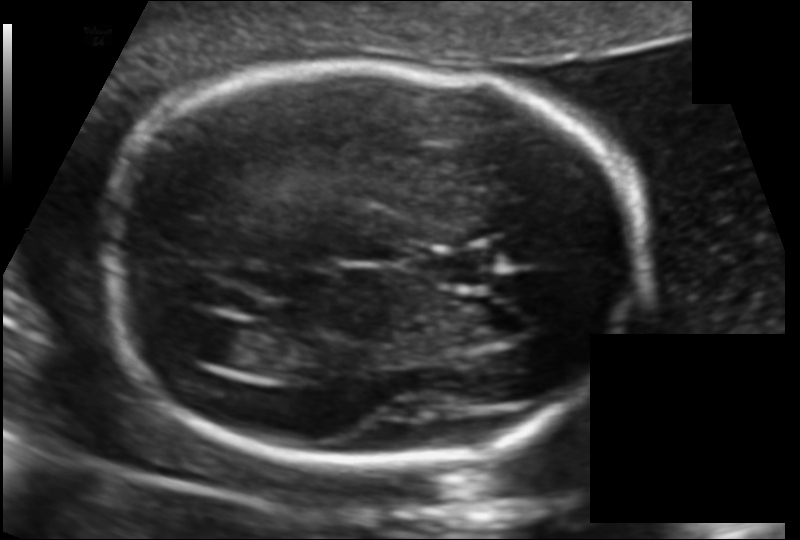
In this fetal head ultrasound, give the bounding box of the fetal head. Image width: 93.9 mm.

[97,65,645,461]